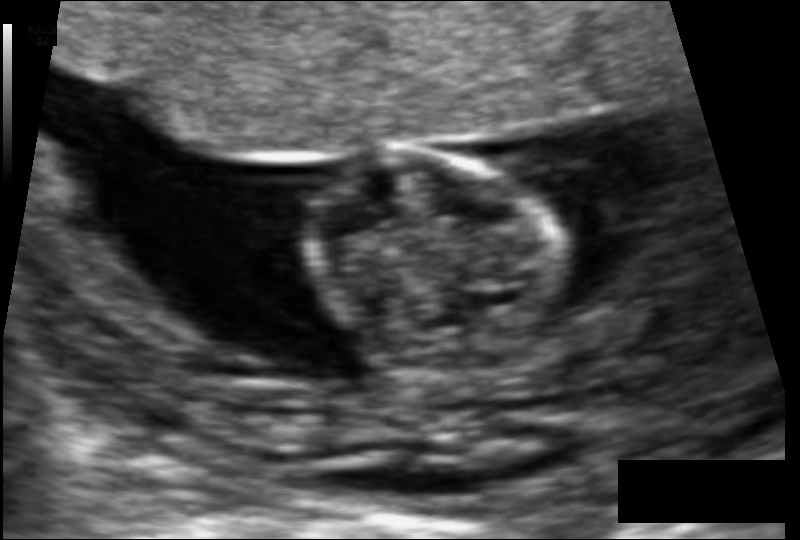
Estimate the fetal head circumference from this 2D ultrasound. Image width: 63.2 mm.

Head circumference: 62.9 mm.